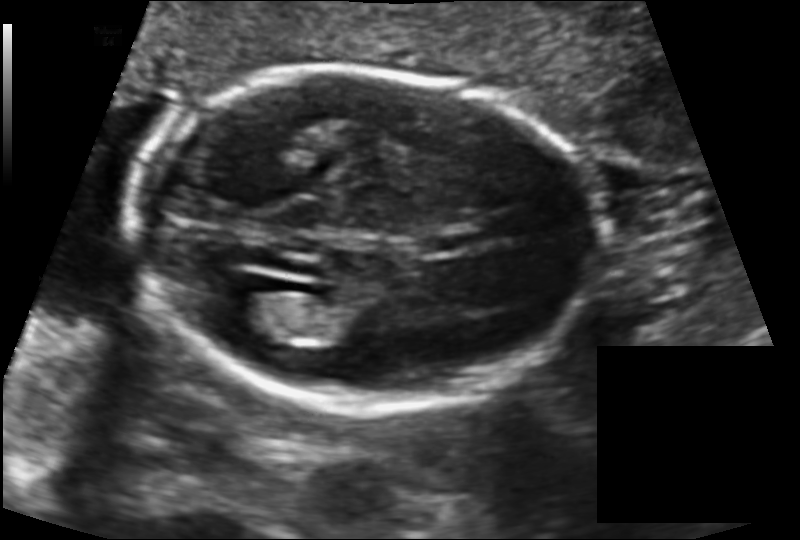
What is the fetal head circumference? Image width is 105.0 mm.

174.8 mm